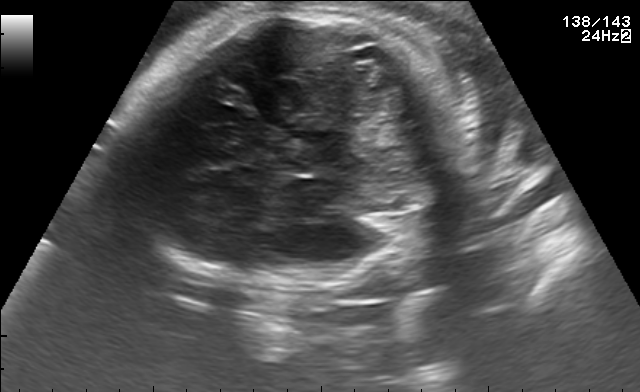
In this fetal brain, trans-thalamic plane, give the bounding box of the fetal head.

[125,9,454,288]